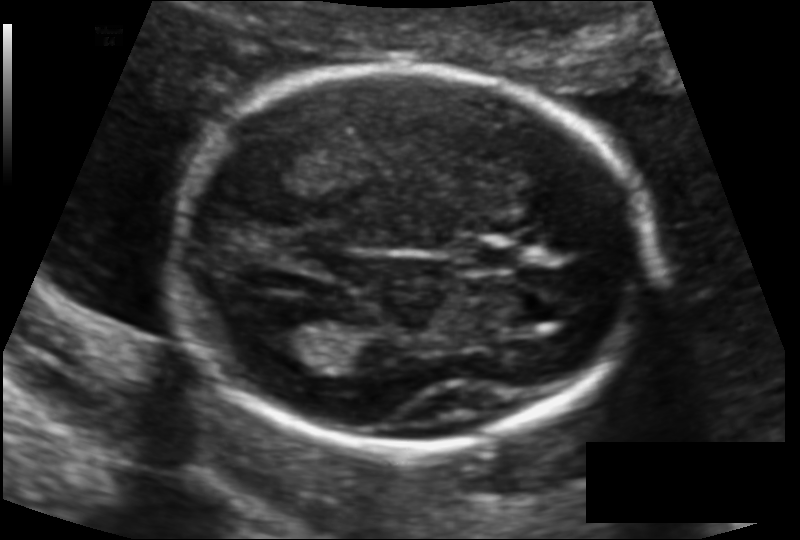
Fetal head ultrasound. Image width: 93.3 mm. Locate the cavum septum pellucidum.

CSP: [461,240,516,271]